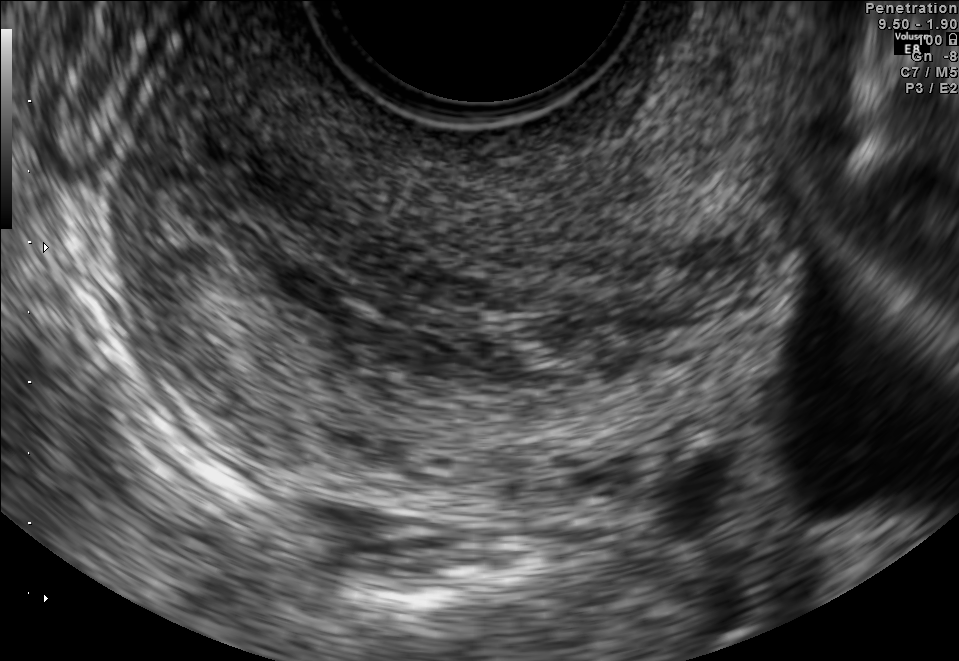
This is a 2D ultrasound frame. Does it show fetal abdomen, fetal brain, fetal femur, fetal thorax, maternal cervix, or other? If it's fetal brain and one of the three standard brain planes (trans-thalamic, trans-cerebellum, trans-ventricular), name which.

Maternal cervix